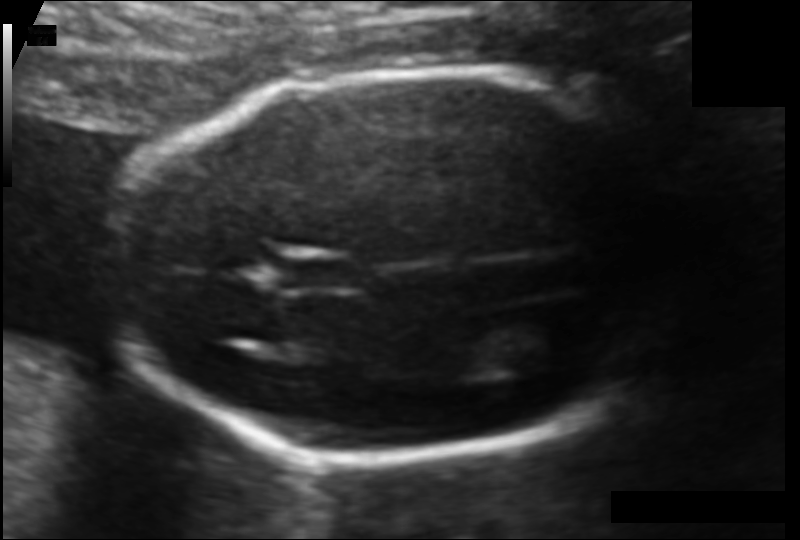
In this fetal head ultrasound, give the bounding box of the fetal head. Image width: 82.3 mm.

[114,71,669,464]